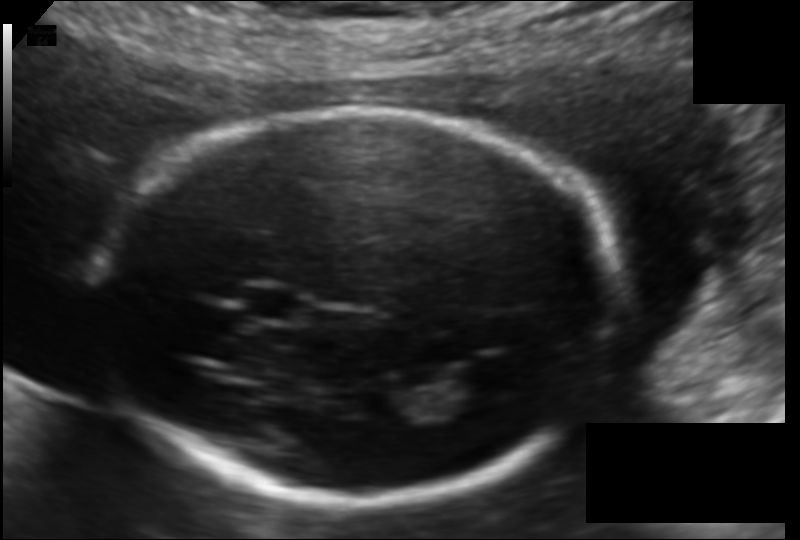
Estimate the fetal head circumference from this 2D ultrasound. Image width: 96.1 mm.

Head circumference: 179.5 mm.